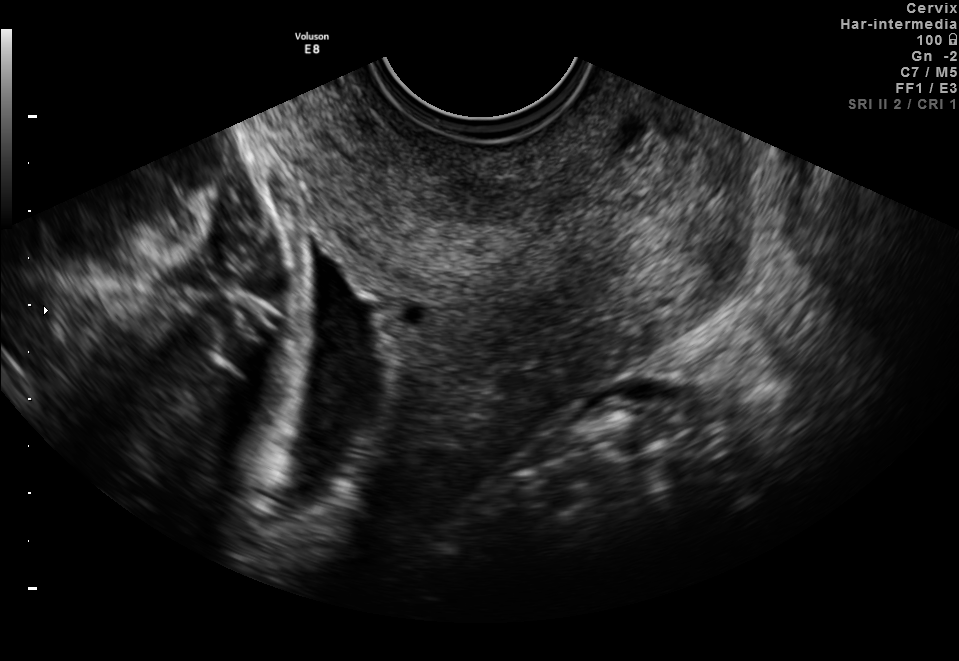
Which standard ultrasound plane is shown: fetal abdomen, fetal brain, fetal femur, fetal thorax, maternal cervix, or other? If it's fetal brain and one of the three standard brain planes (trans-thalamic, trans-cerebellum, trans-ventricular), name which.

Maternal cervix